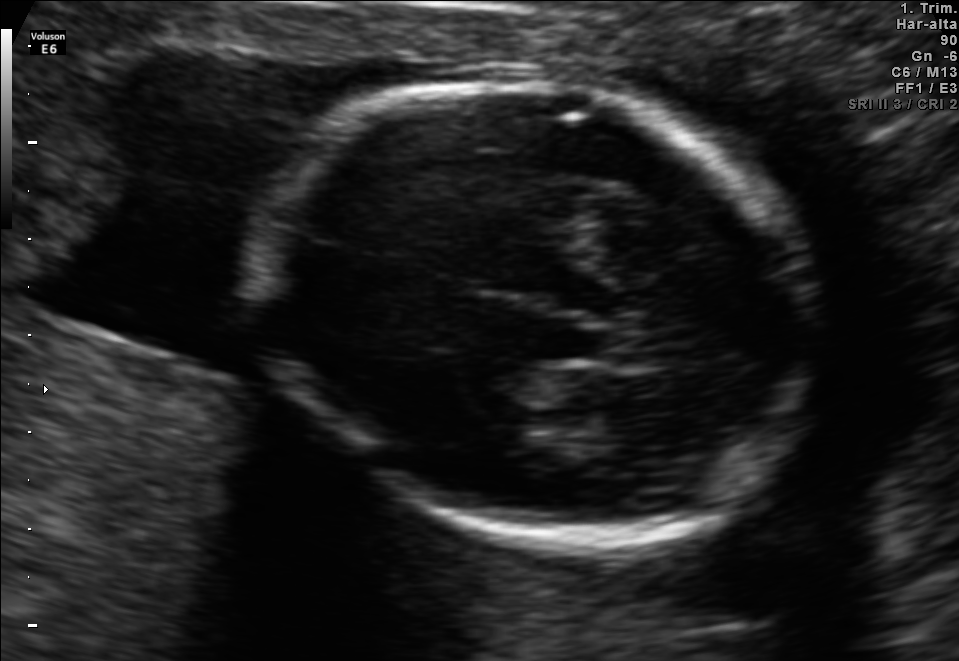
In this fetal brain, trans-thalamic plane, give the bounding box of the fetal head.

[252,79,817,532]